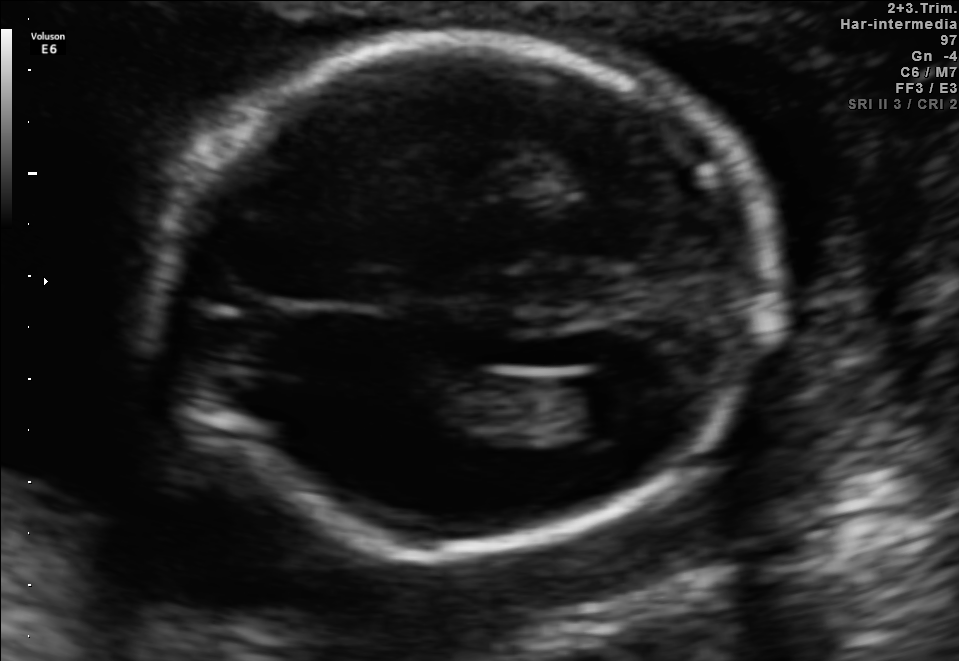
Fetal brain, trans-ventricular plane. Give [x1,y1,x2,y2] bounding boxes for each visible structure among: fetal head, CSP, LV.

Head: [125,30,790,561]
Lateral ventricle: [565,362,660,434]